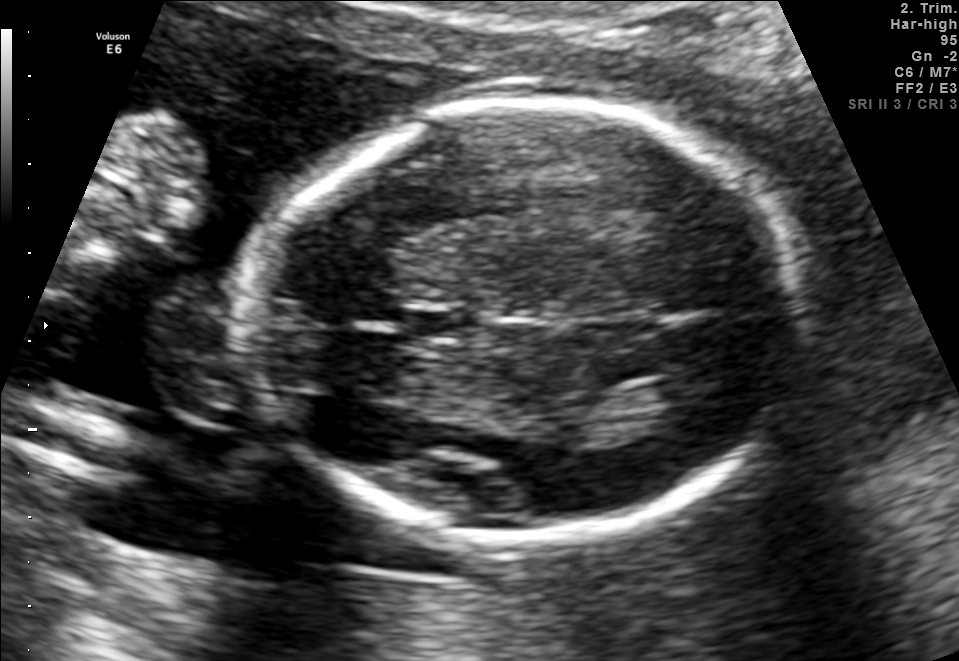
In this fetal brain, trans-thalamic plane, give bounding boxes for the head outline, cavum septum pellucidum (CSP), and lateral ventricle (LV), where visible.

Head: [242,105,797,542]
CSP: [406,312,474,339]
Lateral ventricle: [625,370,694,413]